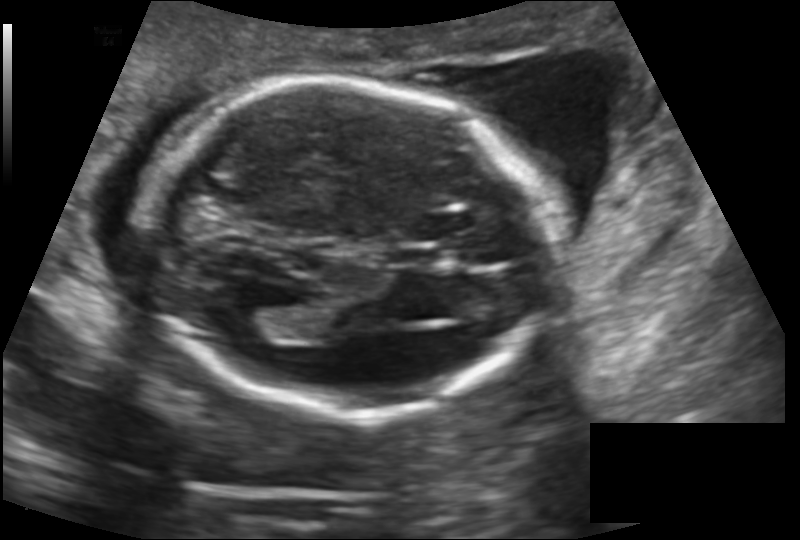
In this fetal head ultrasound, give the bounding box of the lateral ventricle. Image width: 116.4 mm.

[225,307,278,339]